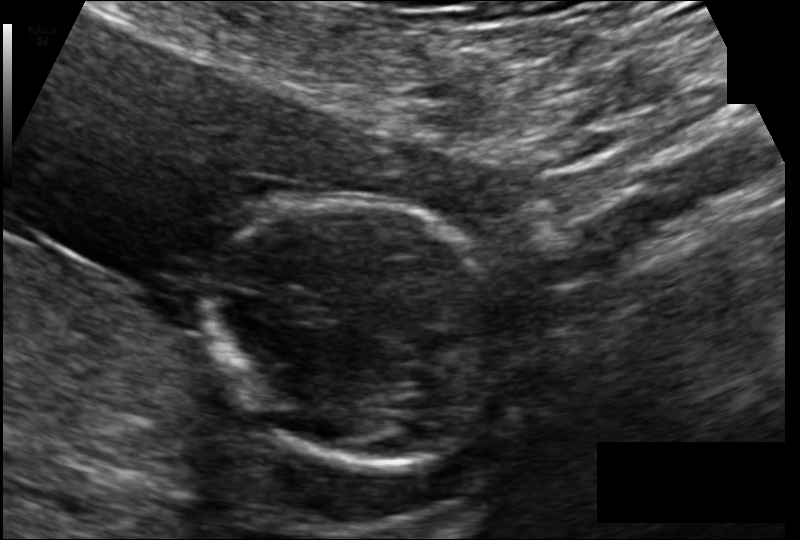
Fetal head ultrasound. Image width: 81.2 mm. Where is the fetal head?

Head bounding box: [201,200,534,466]